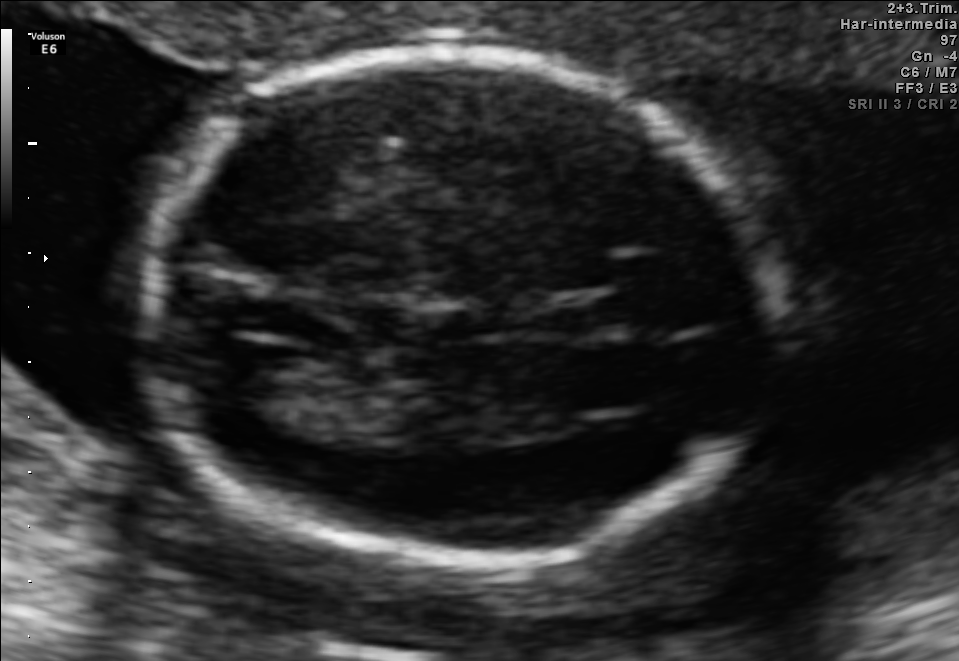
Identify the standard plane in this ultrasound image: fetal abdomen, fetal brain, fetal femur, fetal thorax, maternal cervix, or other. If it's fetal brain and one of the three standard brain planes (trans-thalamic, trans-cerebellum, trans-ventricular), name which.

Fetal brain (trans-ventricular plane)